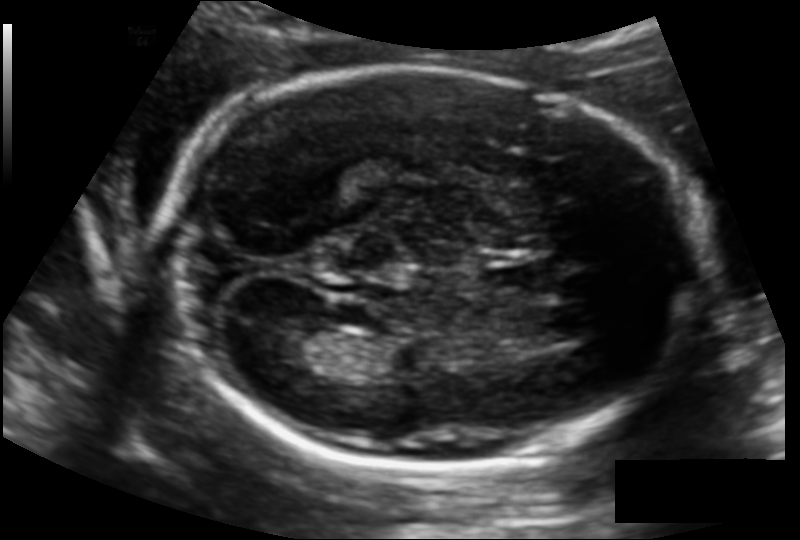
Estimate the fetal head circumference from this 2D ultrasound.

Head circumference: 197.9 mm (image width 103.6 mm).